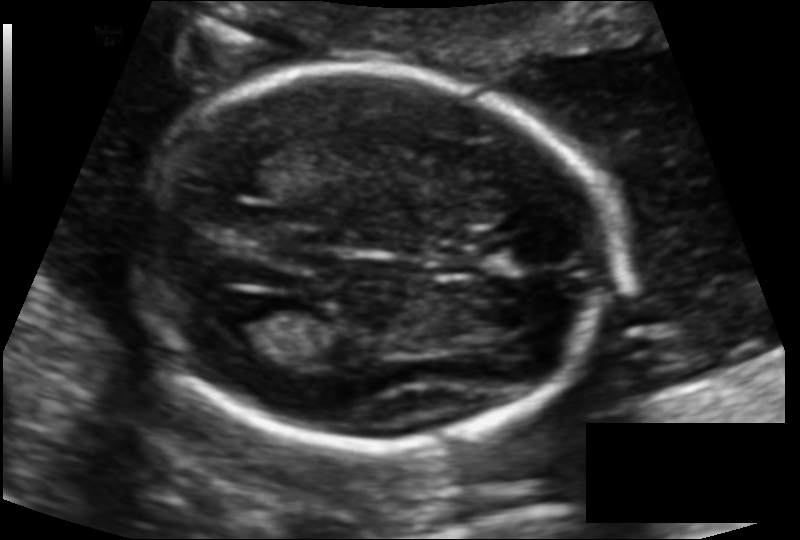
What is the fetal head circumference? Image width is 93.4 mm.

166.7 mm